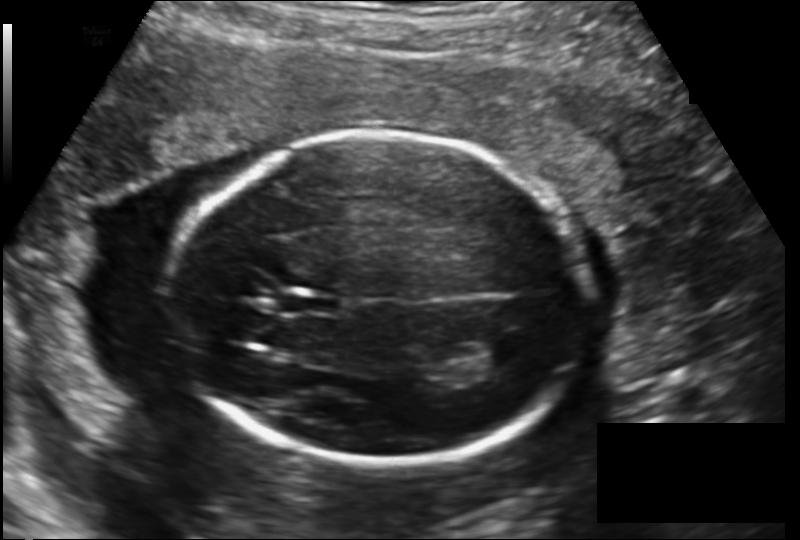
Fetal head ultrasound. Image width: 130.6 mm. Locate the lateral ventricle.

Lateral ventricle: [475,329,529,371]